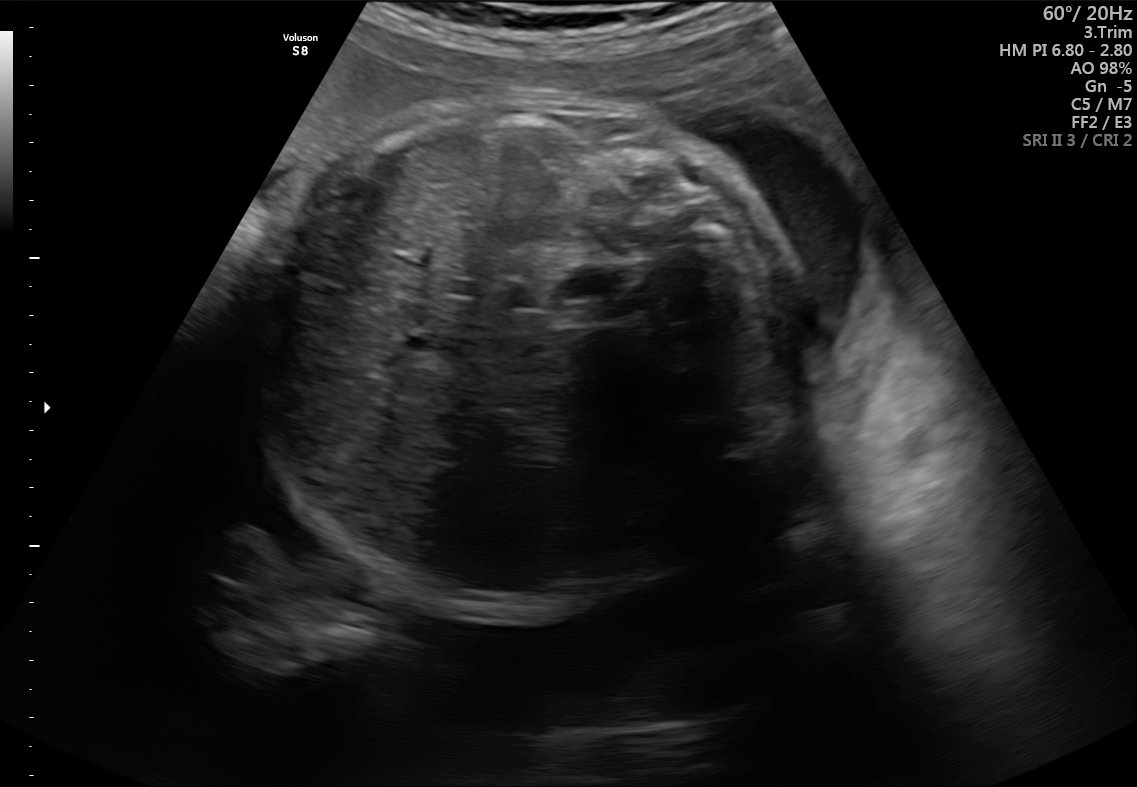
Classify this ultrasound image as one of these — fetal abdomen, fetal brain, fetal femur, fetal thorax, maternal cervix, or other. If it's fetal brain and one of the three standard brain planes (trans-thalamic, trans-cerebellum, trans-ventricular), name which.

Other